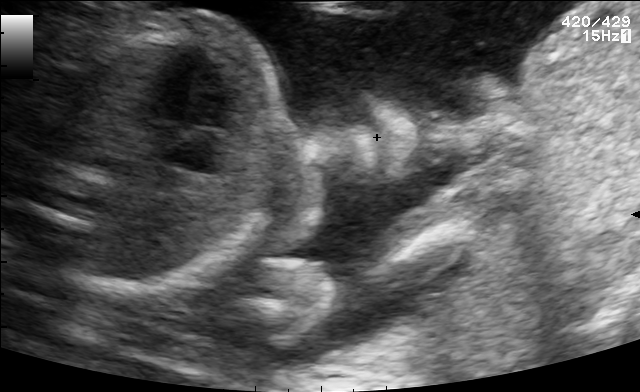
Identify the standard plane in this ultrasound image: fetal abdomen, fetal brain, fetal femur, fetal thorax, maternal cervix, or other. If it's fetal brain and one of the three standard brain planes (trans-thalamic, trans-cerebellum, trans-ventricular), name which.

Other